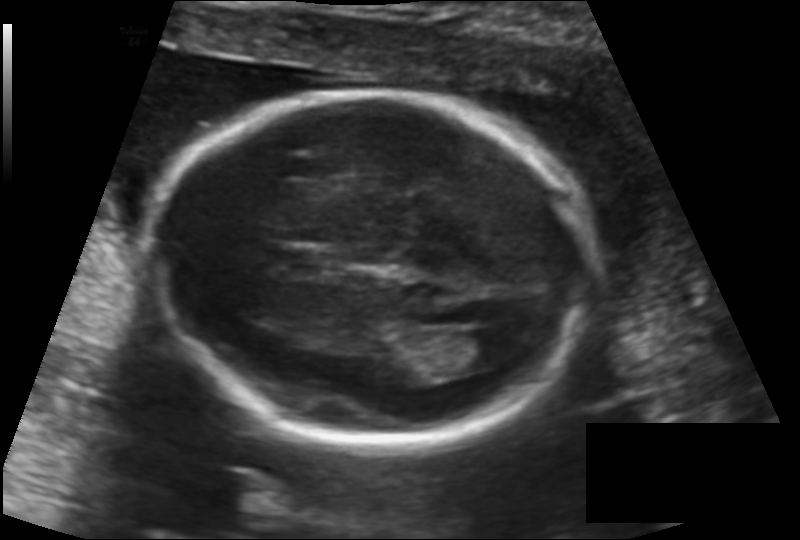
What is the fetal head circumference? Image width is 109.6 mm.

175.1 mm